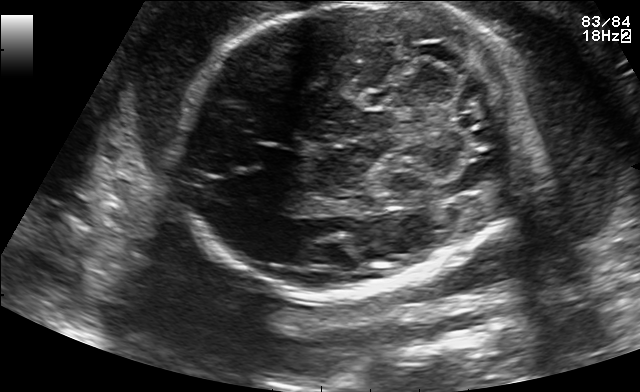
Fetal brain, trans-cerebellum plane. Where is the fetal head?

Head bounding box: [184,1,514,299]